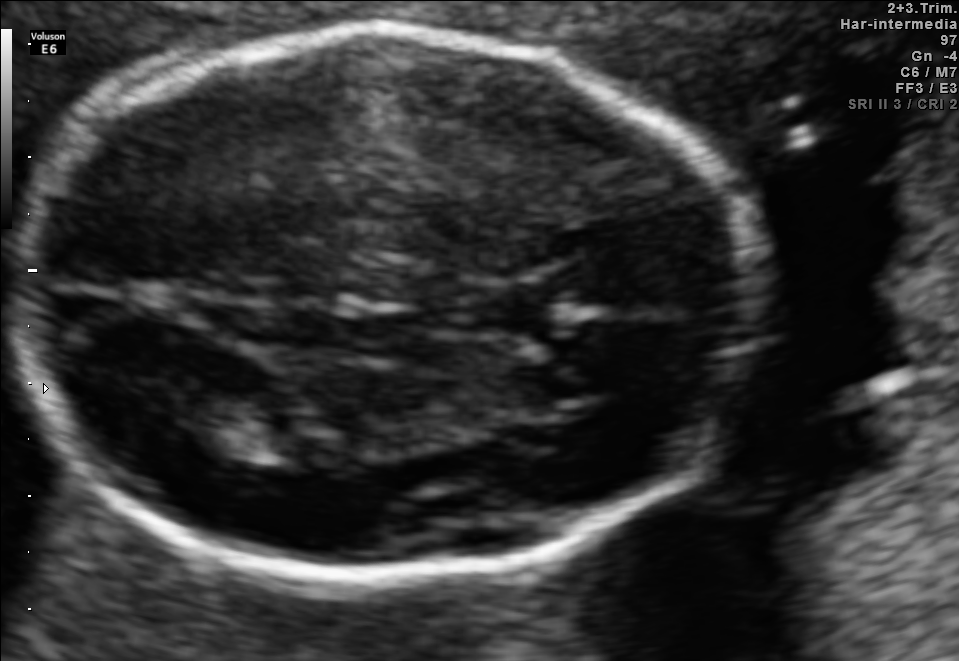
Fetal brain, trans-thalamic plane. Give [x1,y1,x2,y2] bounding boxes for each visible structure among: fetal head, CSP, LV.

Head: [9,34,746,567]
CSP: [476,287,552,334]
Lateral ventricle: [148,372,260,460]